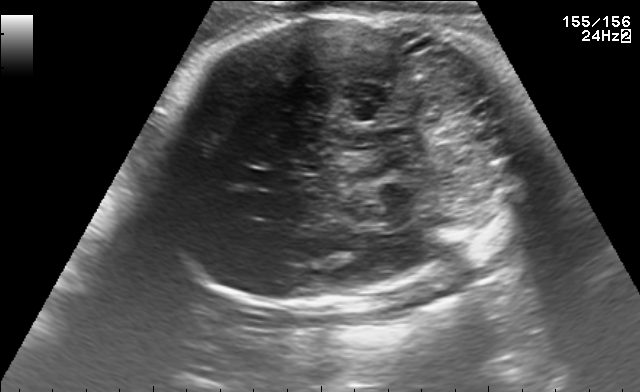
Fetal brain, trans-cerebellum plane. Locate the fetal head and, if visible, the cavum septum pellucidum (CSP) and lateral ventricle (LV). Give bounding boxes as [x1,y1,x2,y2].

Head: [147,8,526,306]